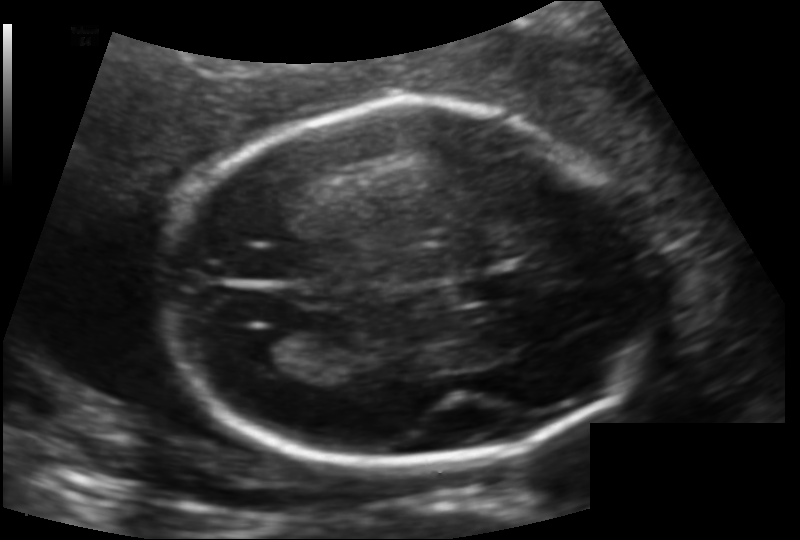
In this fetal head ultrasound, give the bounding box of the cavum septum pellucidum. Image width: 106.2 mm.

[457,269,529,305]